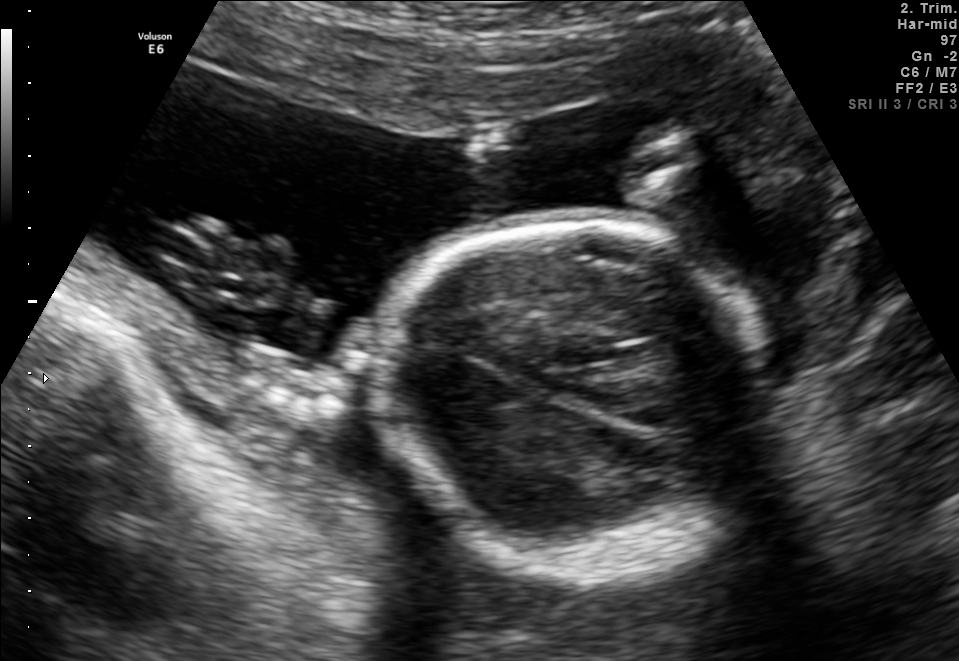
Fetal brain, trans-thalamic plane. Locate the fetal head.

Head: [369,220,776,575]